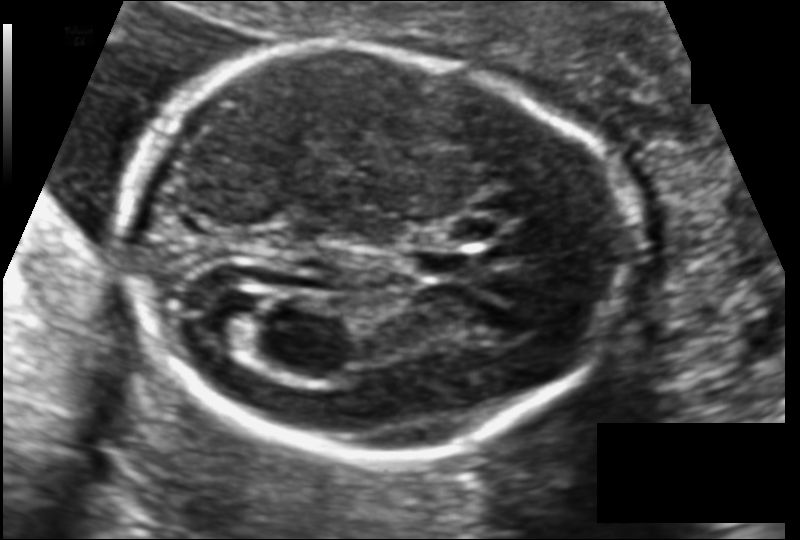
Estimate the fetal head circumference from this 2D ultrasound.

Head circumference: 172.2 mm (image width 93.1 mm).